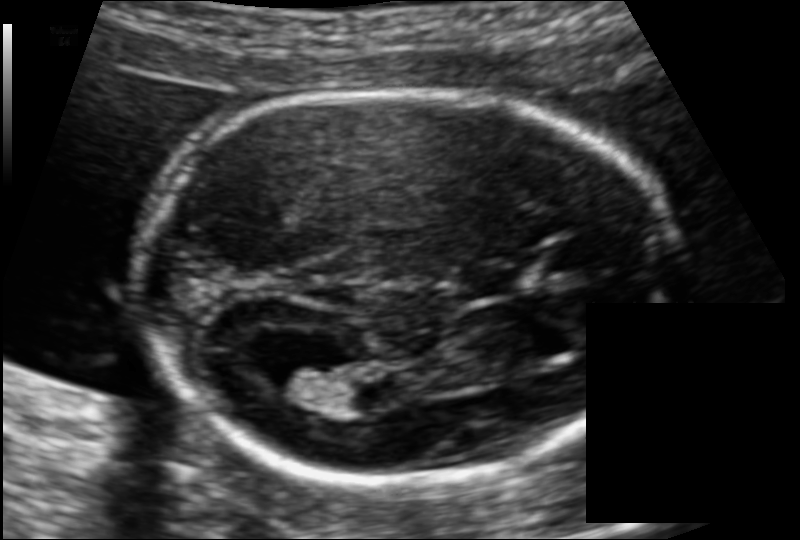
In this fetal head ultrasound, give the bounding box of the fetal head. Image width: 85.1 mm.

[134,91,677,478]